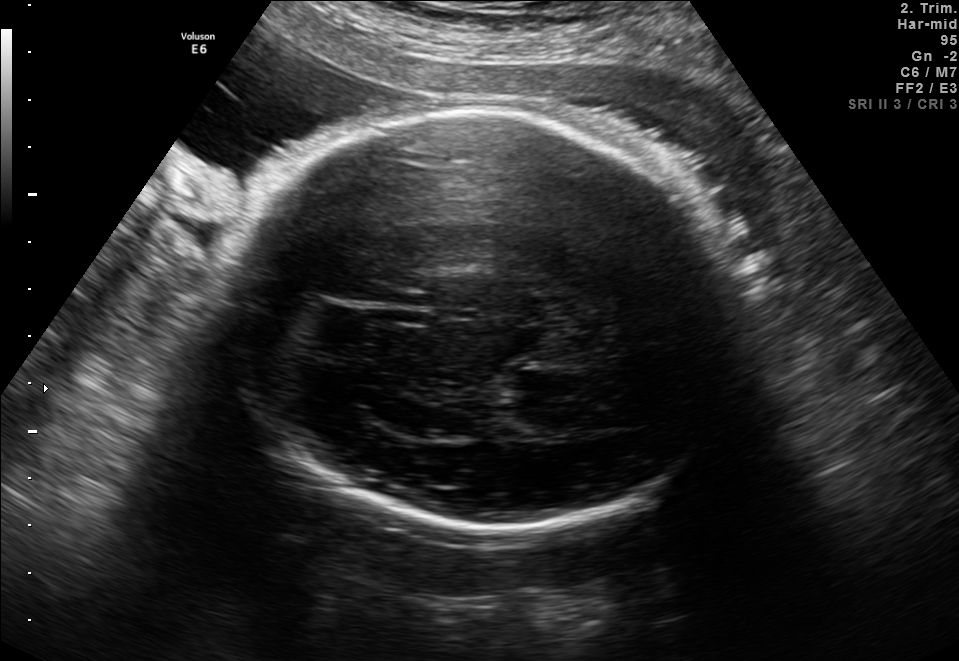
Fetal brain, trans-thalamic plane. Locate the fetal head and, if visible, the cavum septum pellucidum (CSP) and lateral ventricle (LV). Give bounding boxes as [x1,y1,x2,y2].

Head: [233,112,738,535]
Lateral ventricle: [506,391,595,434]